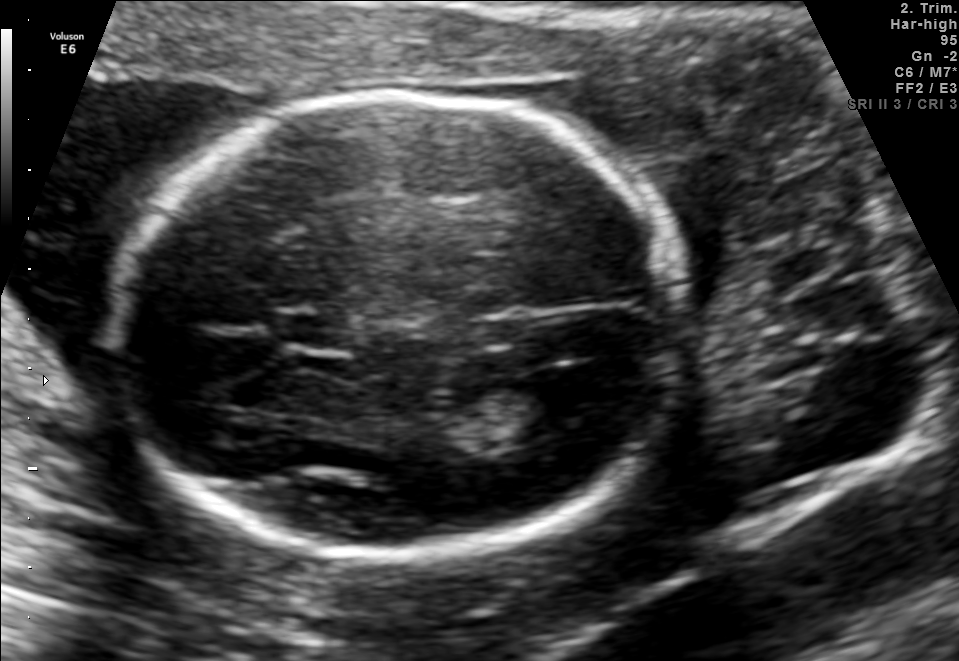
Fetal brain, trans-ventricular plane. Where is the lateral ventricle?

Lateral ventricle bounding box: [503,352,618,443]